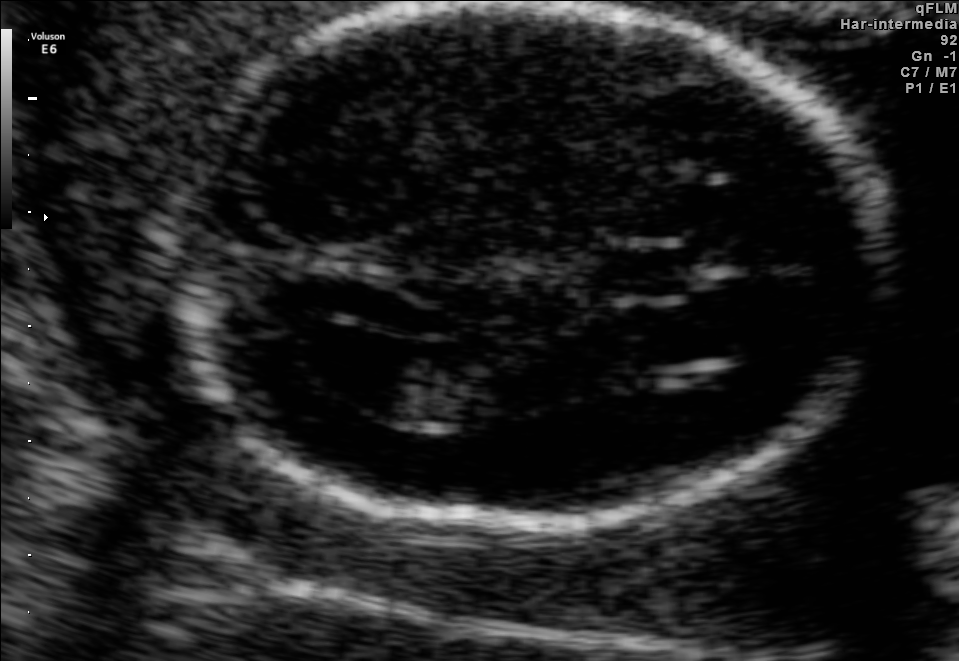
In this fetal brain, trans-ventricular plane, give the bounding box of the fetal head.

[141,3,908,546]